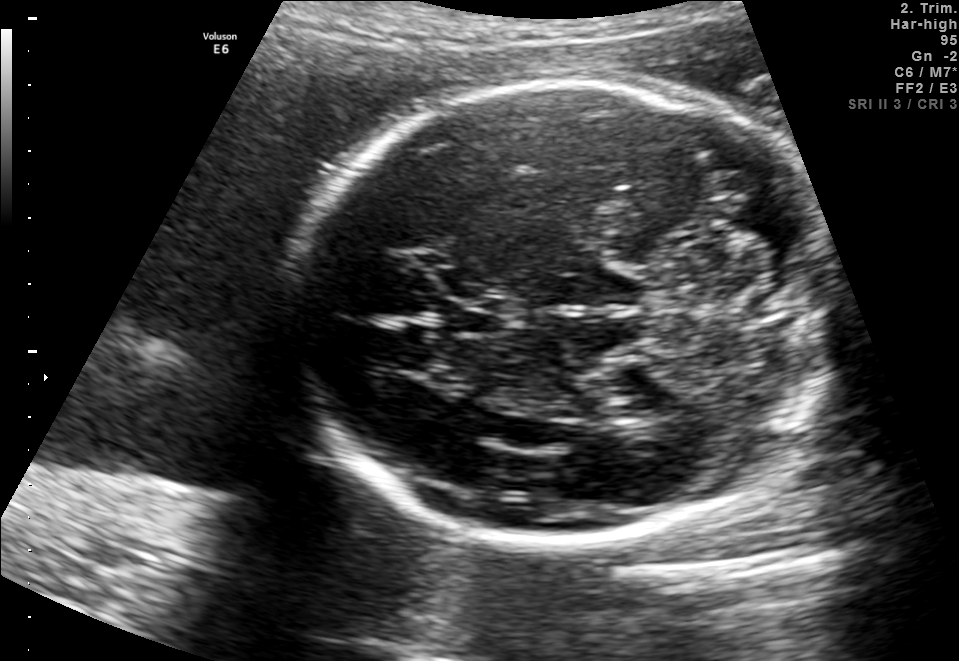
Fetal brain, trans-cerebellum plane. Where is the cavum septum pellucidum?

CSP bounding box: [447,298,508,335]